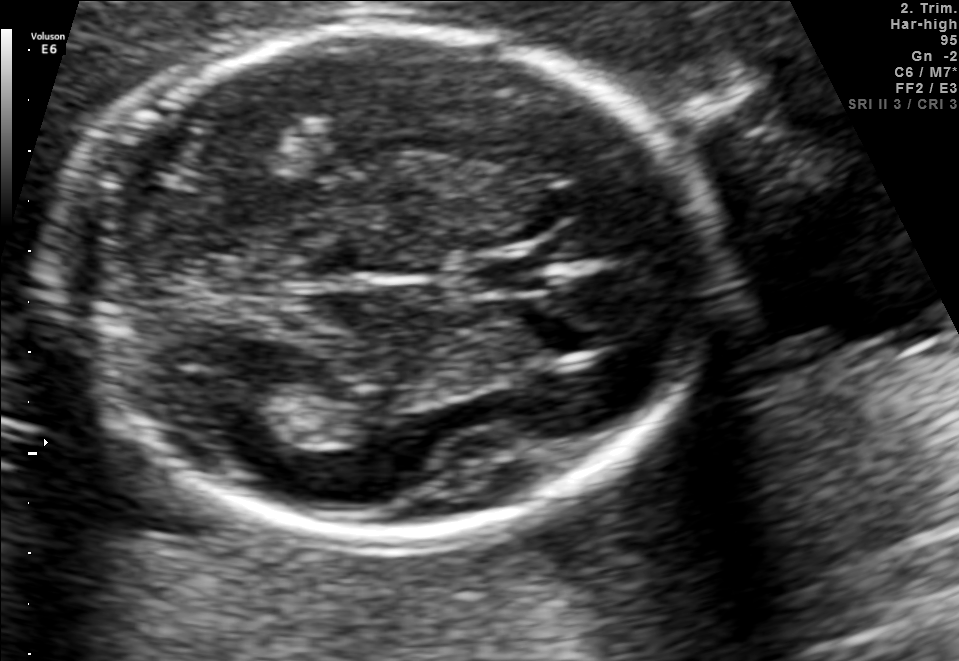
Fetal brain, trans-thalamic plane. Locate the fetal head.

Head: [59,23,708,540]